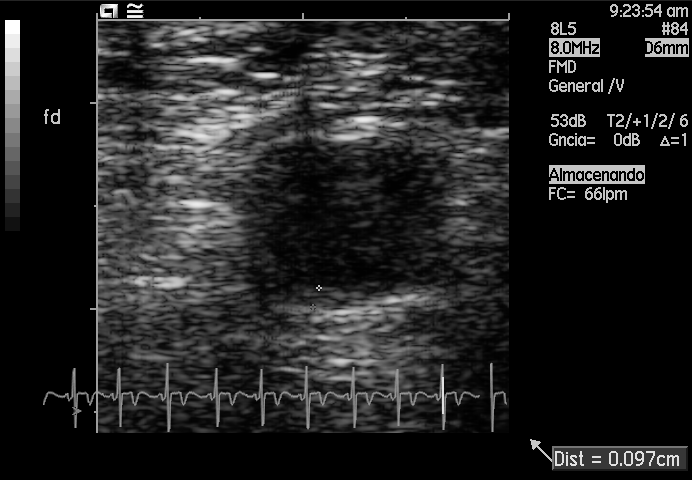
Which standard ultrasound plane is shown: fetal abdomen, fetal brain, fetal femur, fetal thorax, maternal cervix, or other? If it's fetal brain and one of the three standard brain planes (trans-thalamic, trans-cerebellum, trans-ventricular), name which.

Other